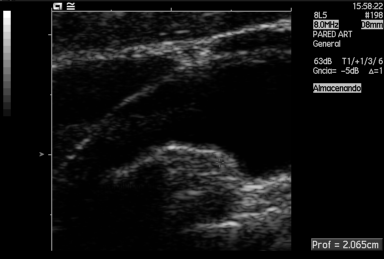
Identify the standard plane in this ultrasound image: fetal abdomen, fetal brain, fetal femur, fetal thorax, maternal cervix, or other. If it's fetal brain and one of the three standard brain planes (trans-thalamic, trans-cerebellum, trans-ventricular), name which.

Other